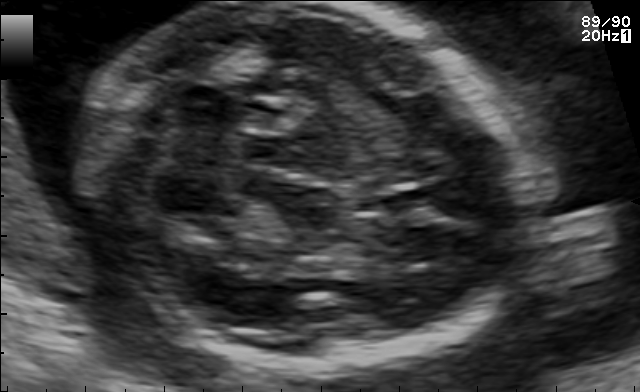
Fetal brain, trans-cerebellum plane. Locate the fetal head and, if visible, the cavum septum pellucidum (CSP) and lateral ventricle (LV). Give bounding boxes as [x1,y1,x2,y2].

Head: [89,1,519,369]